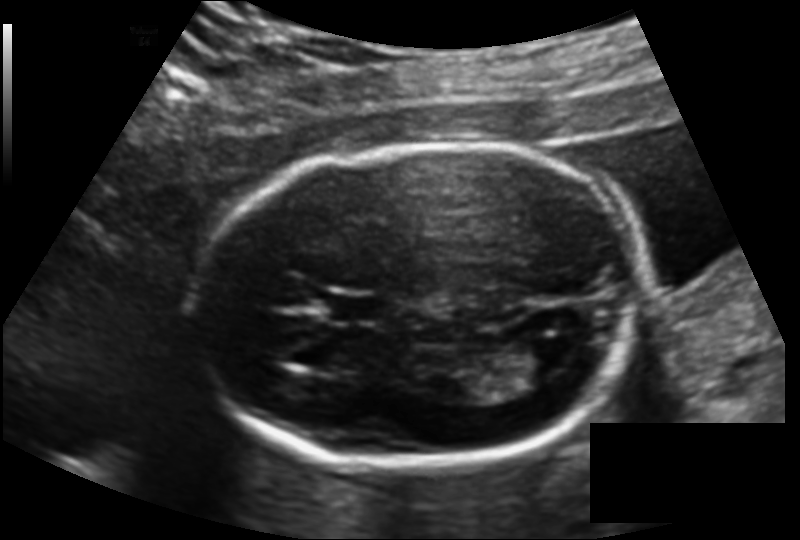
Fetal head ultrasound. Image width: 109.3 mm. Where is the lateral ventricle?

Lateral ventricle bounding box: [510,322,585,387]